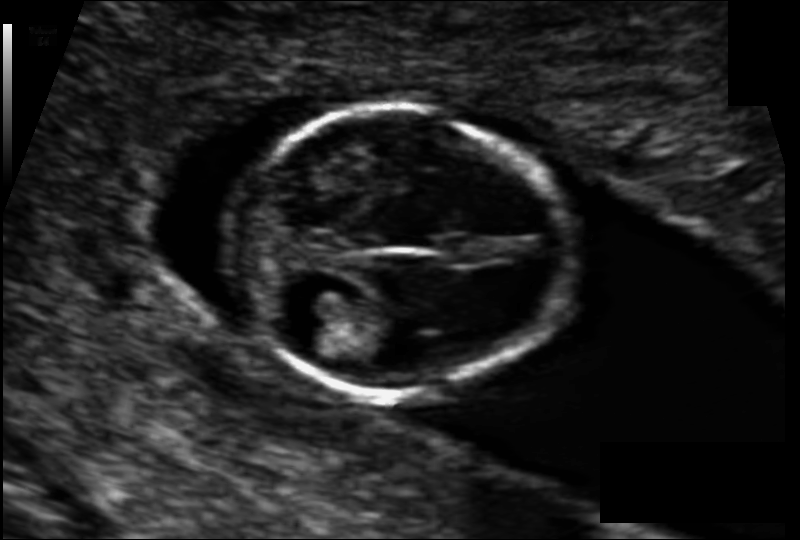
In this fetal head ultrasound, give the bounding box of the fetal head. Image width: 63.0 mm.

[229,109,566,399]